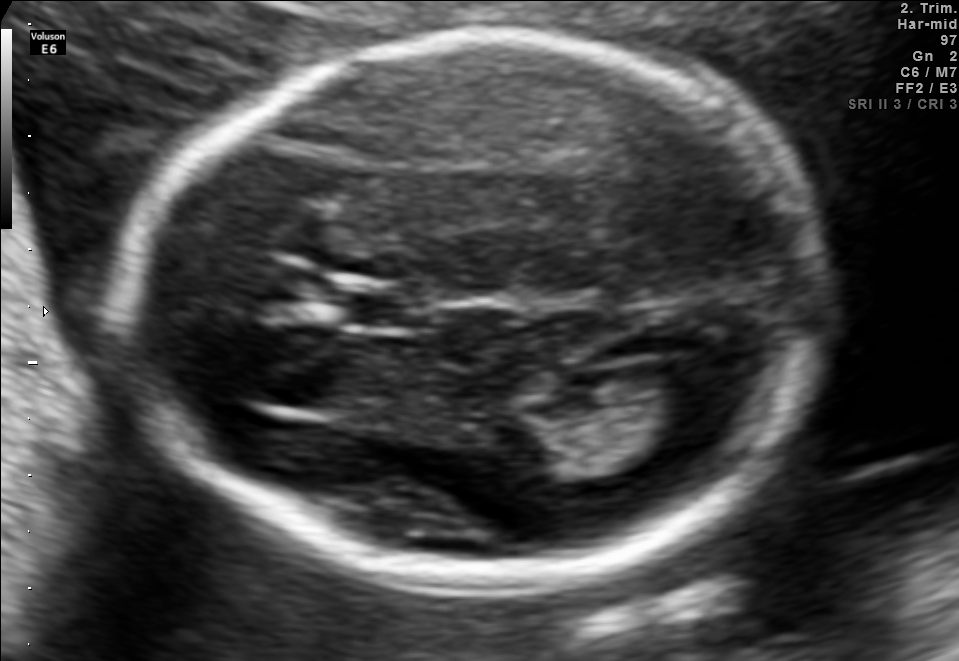
In this fetal brain, trans-ventricular plane, give the bounding box of the fetal head.

[131,22,840,589]